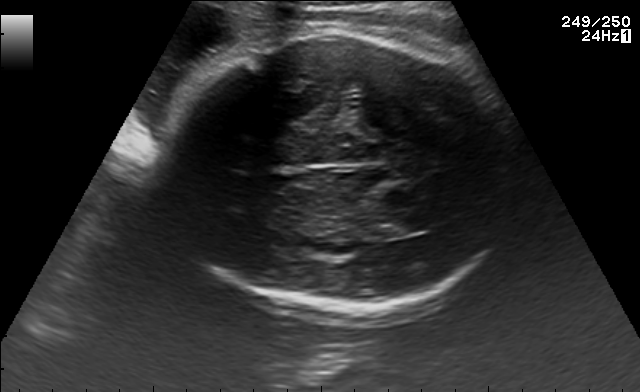
Fetal brain, trans-thalamic plane. Where is the lateral ventricle?

Lateral ventricle bounding box: [370,211,426,241]